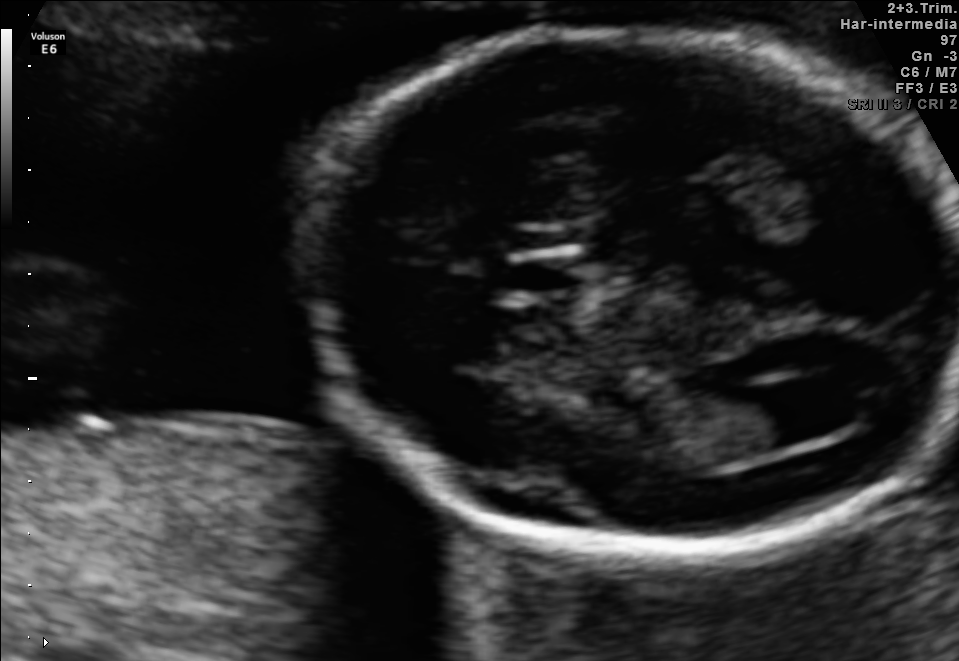
Fetal brain, trans-ventricular plane. Where is the lateral ventricle?

Lateral ventricle bounding box: [749,367,854,452]